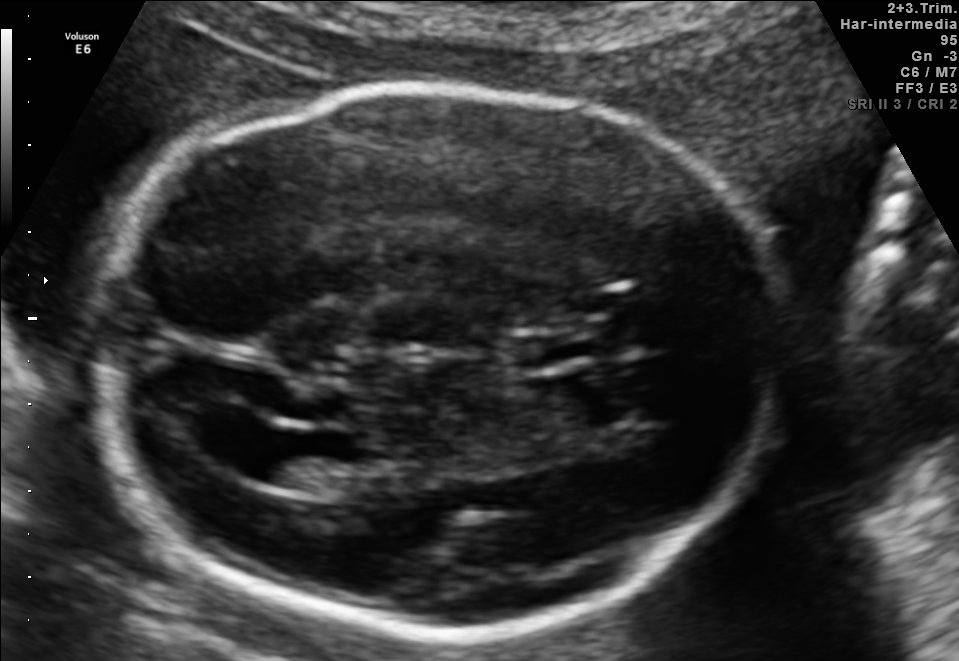
This is a 2D ultrasound frame. Does it show fetal abdomen, fetal brain, fetal femur, fetal thorax, maternal cervix, or other? If it's fetal brain and one of the three standard brain planes (trans-thalamic, trans-cerebellum, trans-ventricular), name which.

Fetal brain (trans-ventricular plane)